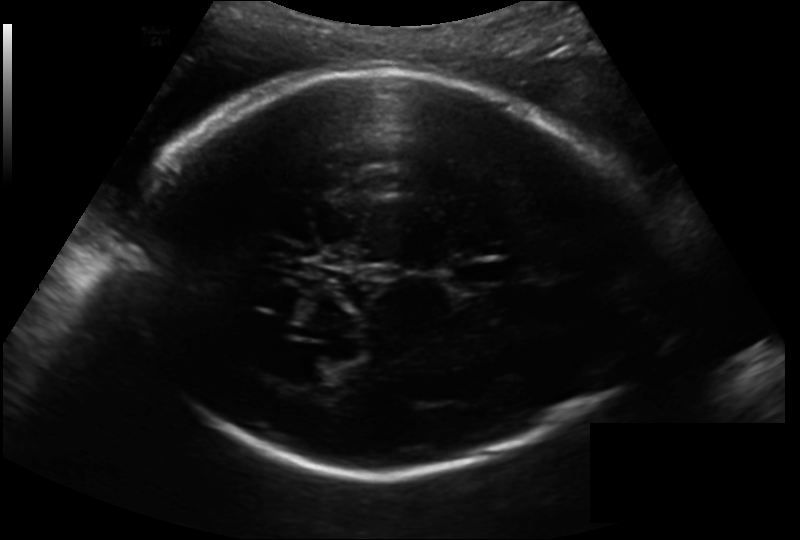
Fetal head ultrasound. Image width: 154.5 mm. Give [x1,y1,x2,y2] bounding boxes for each visible structure among: fetal head, CSP, LV.

Head: [128,71,640,474]
CSP: [447,256,510,291]
Lateral ventricle: [284,355,340,385]